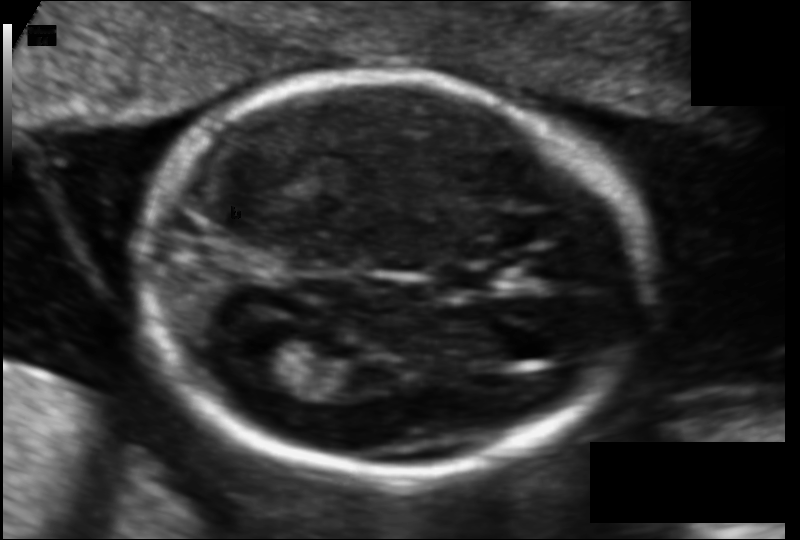
In this fetal head ultrasound, give the bounding box of the lateral ventricle. Image width: 83.2 mm.

[223,314,313,391]